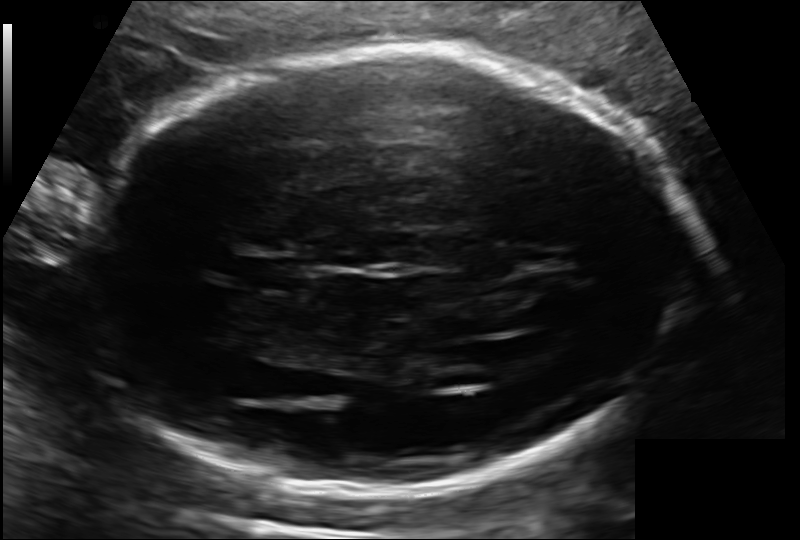
Measure the fetal head circumference shown in this ultrasound image. Image width: 114.4 mm.

Head circumference: 249.5 mm.